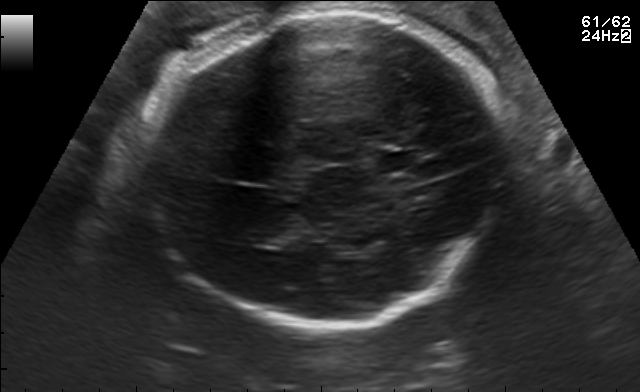
This is a 2D ultrasound frame. Does it show fetal abdomen, fetal brain, fetal femur, fetal thorax, maternal cervix, or other? If it's fetal brain and one of the three standard brain planes (trans-thalamic, trans-cerebellum, trans-ventricular), name which.

Fetal brain (trans-thalamic plane)